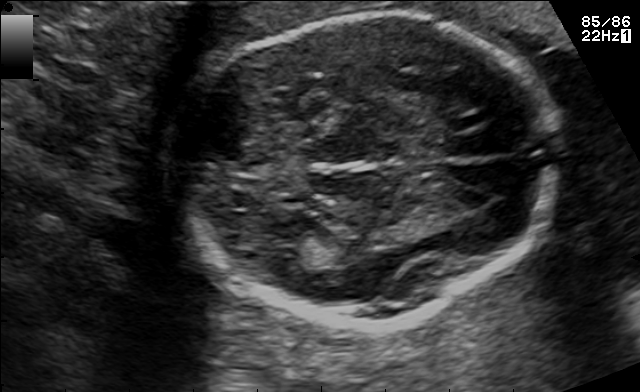
This is a 2D ultrasound frame. Does it show fetal abdomen, fetal brain, fetal femur, fetal thorax, maternal cervix, or other? If it's fetal brain and one of the three standard brain planes (trans-thalamic, trans-cerebellum, trans-ventricular), name which.

Fetal brain (trans-thalamic plane)